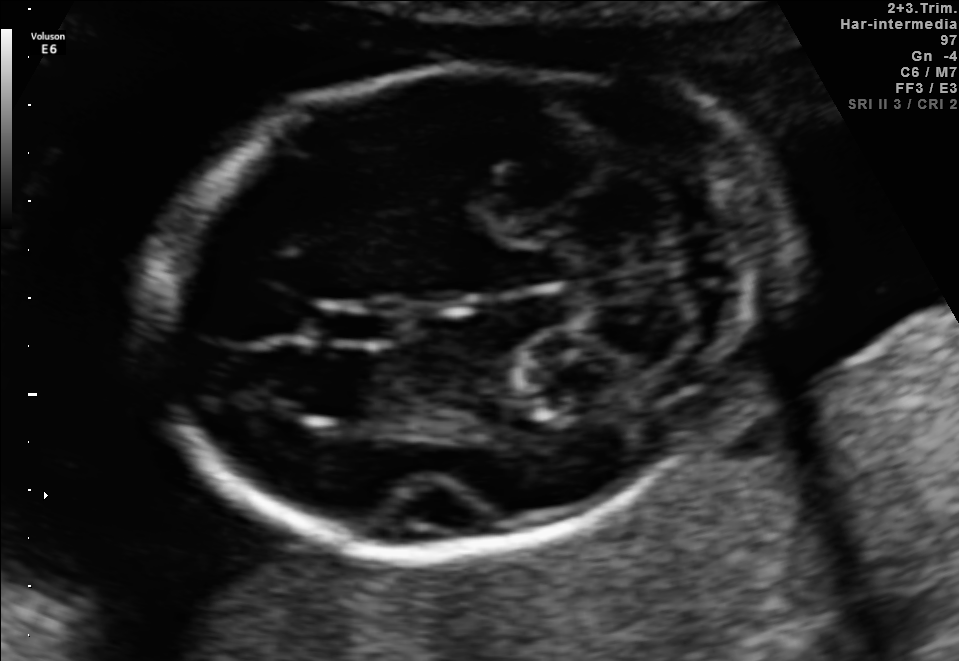
In this fetal brain, trans-cerebellum plane, give the bounding box of the cavum septum pellucidum.

[320,306,395,343]